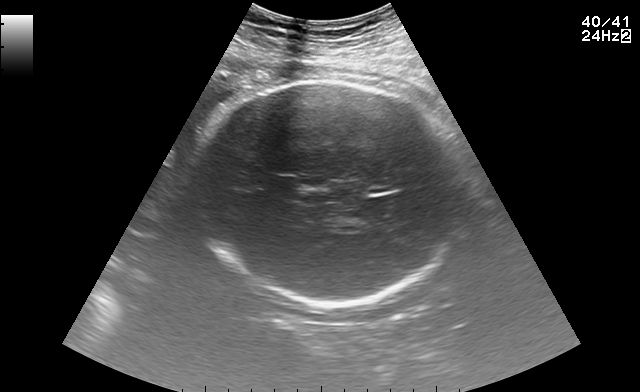
Fetal brain, trans-thalamic plane. Locate the fetal head.

Head: [194,81,460,309]